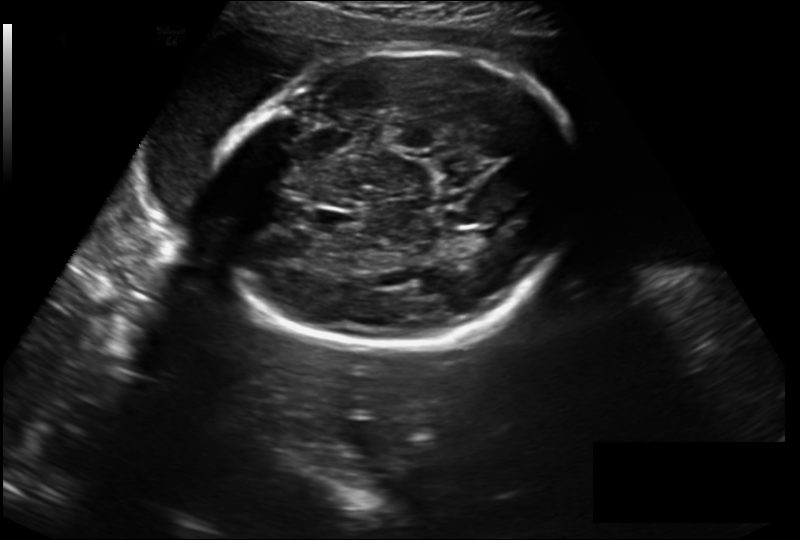
Fetal head ultrasound. Image width: 184.1 mm. Locate the fetal head and, if visible, the cavum septum pellucidum (CSP) and lateral ventricle (LV). Give bounding boxes as [x1,y1,x2,y2].

Head: [212,52,581,347]